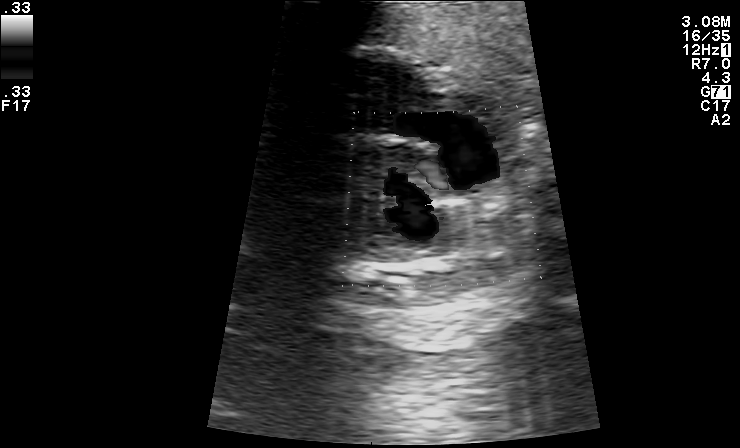
This is a 2D ultrasound frame. Does it show fetal abdomen, fetal brain, fetal femur, fetal thorax, maternal cervix, or other? If it's fetal brain and one of the three standard brain planes (trans-thalamic, trans-cerebellum, trans-ventricular), name which.

Other